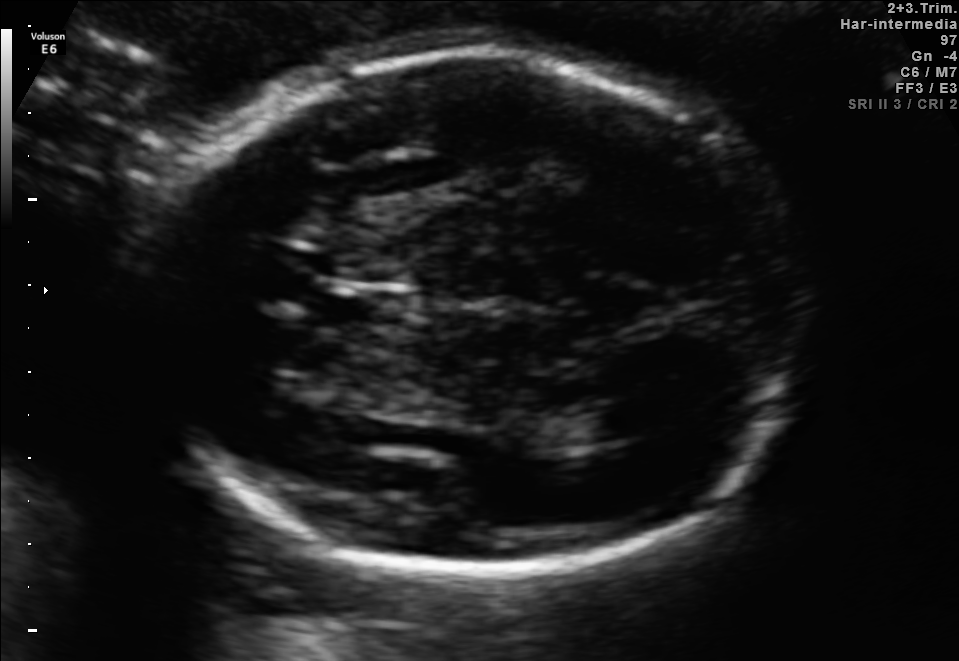
Fetal brain, trans-thalamic plane. Locate the fetal head and, if visible, the cavum septum pellucidum (CSP) and lateral ventricle (LV). Give bounding boxes as [x1,y1,x2,y2].

Head: [150,50,801,583]
CSP: [324,293,405,326]
Lateral ventricle: [547,413,625,451]